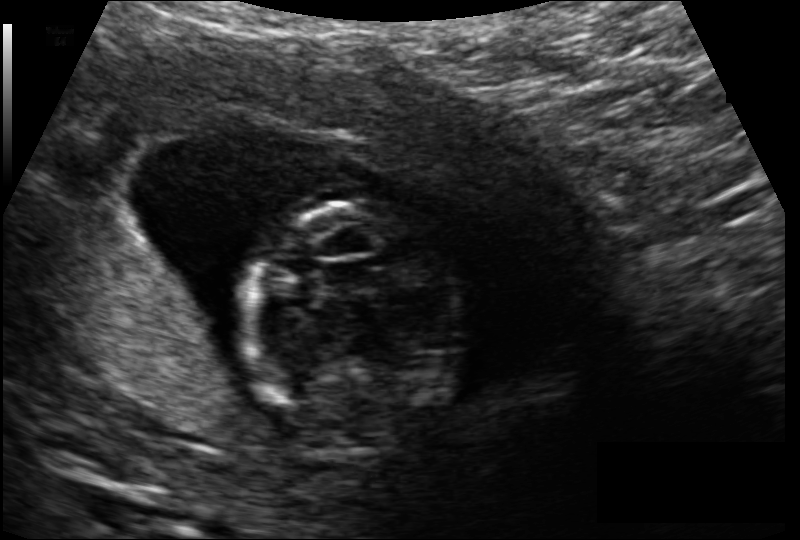
From this fetal ultrasound, estimate the head circumference (image width 94.0 mm).

Head circumference: 95.7 mm.